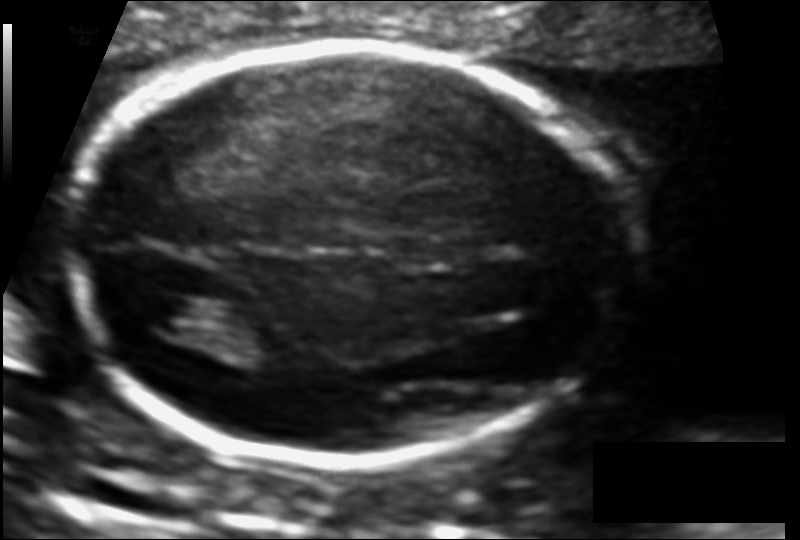
In this fetal head ultrasound, give the bounding box of the cavum septum pellucidum. Image width: 88.9 mm.

[391,236,464,269]